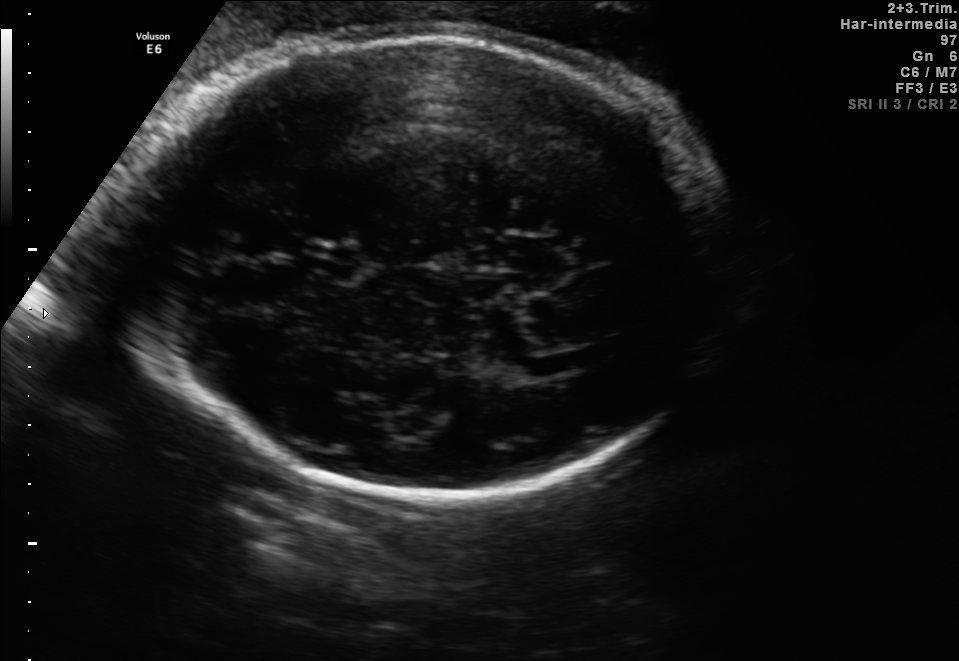
Fetal brain, trans-thalamic plane. Where is the cavum septum pellucidum?

CSP bounding box: [300,243,358,282]